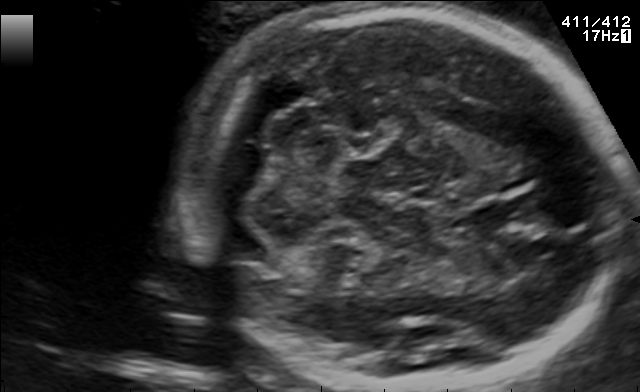
Fetal brain, trans-cerebellum plane. Give [x1,y1,x2,y2] bounding boxes for each visible structure among: fetal head, CSP, LV.

Head: [191,4,619,387]
CSP: [454,195,522,244]